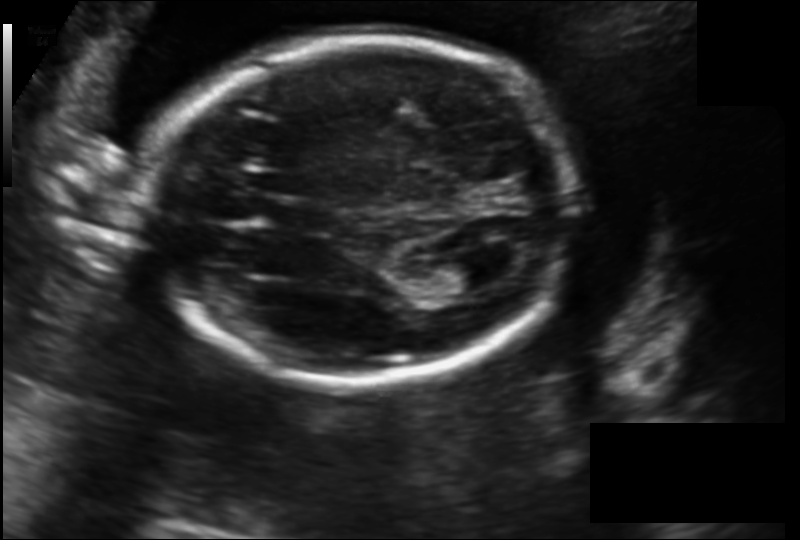
Fetal head ultrasound. Image width: 121.4 mm. Locate the fetal head.

Head: [147,38,573,381]